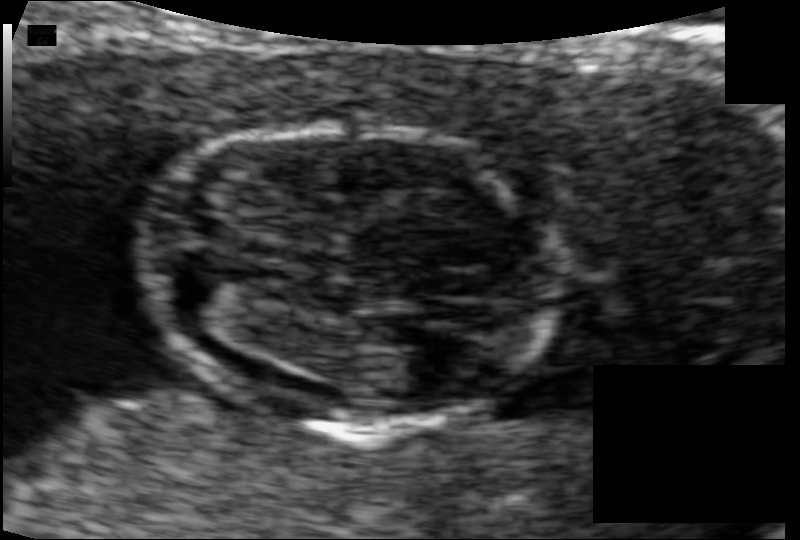
Fetal head ultrasound. Image width: 52.6 mm. Give [x1,y1,x2,y2] bounding boxes for each visible structure among: fetal head, CSP, LV.

Head: [144,128,551,428]